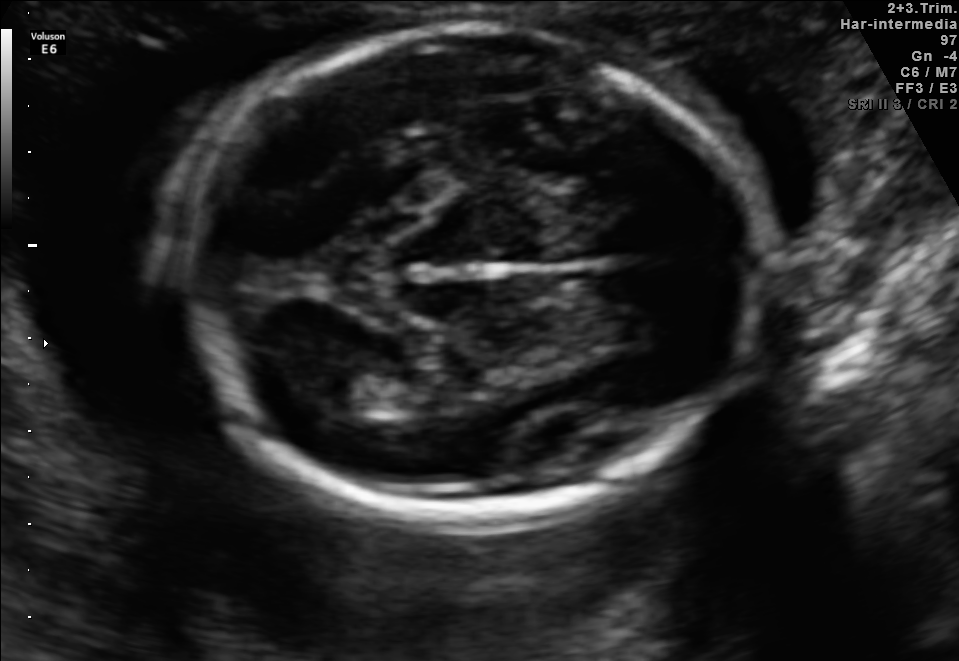
Classify this ultrasound image as one of these — fetal abdomen, fetal brain, fetal femur, fetal thorax, maternal cervix, or other. If it's fetal brain and one of the three standard brain planes (trans-thalamic, trans-cerebellum, trans-ventricular), name which.

Fetal brain (trans-thalamic plane)